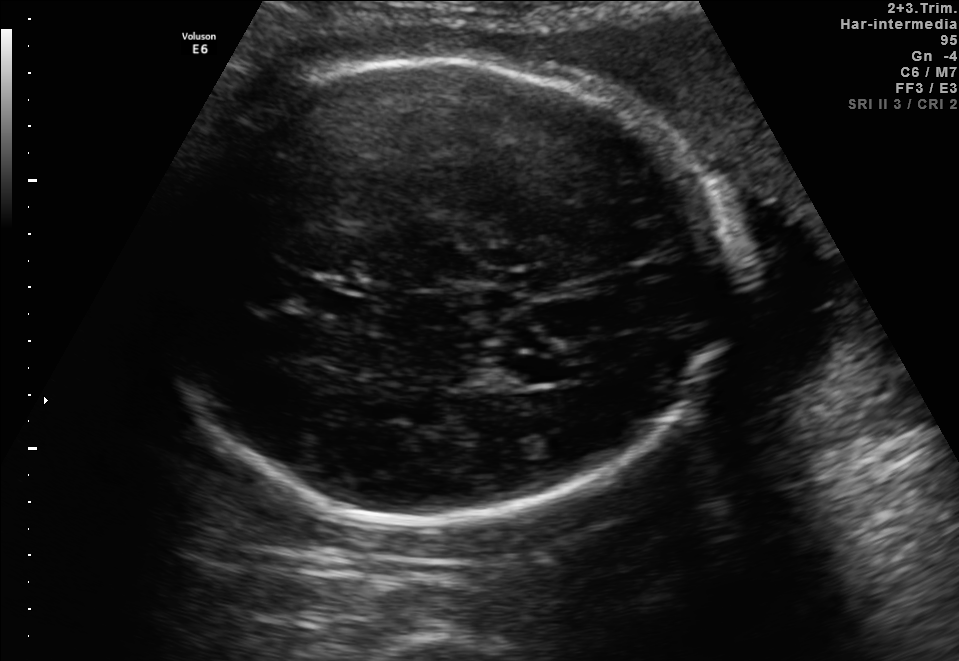
In this fetal brain, trans-thalamic plane, give the bounding box of the cavum septum pellucidum.

[306,278,368,317]